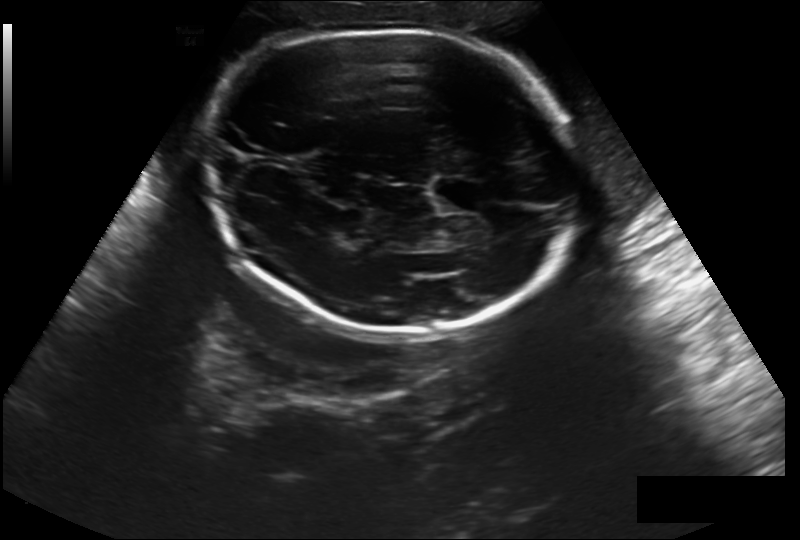
Fetal head ultrasound. Image width: 195.6 mm. Give [x1,y1,x2,y2] bounding boxes for each visible structure among: fetal head, CSP, LV.

Head: [201,29,579,336]